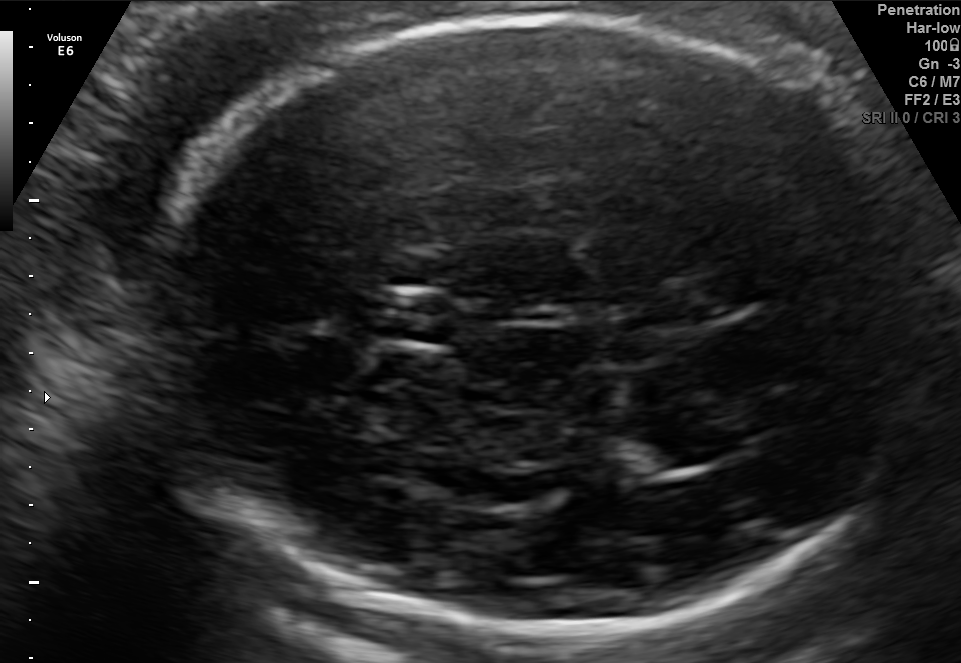
This is a 2D ultrasound frame. Does it show fetal abdomen, fetal brain, fetal femur, fetal thorax, maternal cervix, or other? If it's fetal brain and one of the three standard brain planes (trans-thalamic, trans-cerebellum, trans-ventricular), name which.

Fetal brain (trans-thalamic plane)